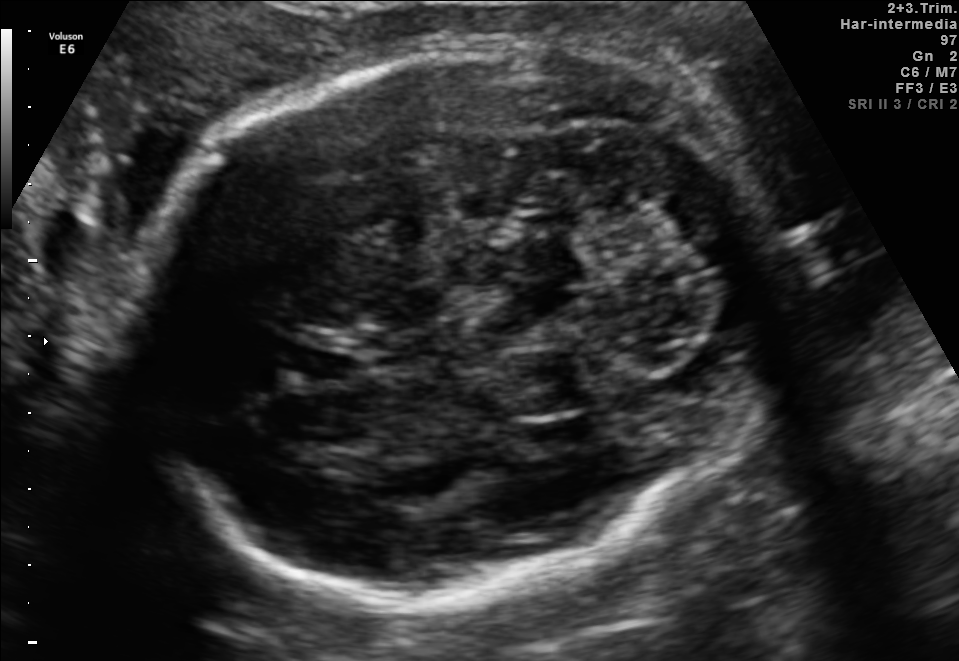
Fetal brain, trans-cerebellum plane. Locate the fetal head and, if visible, the cavum septum pellucidum (CSP) and lateral ventricle (LV). Give bounding boxes as [x1,y1,x2,y2].

Head: [131,42,780,585]
CSP: [285,337,367,389]